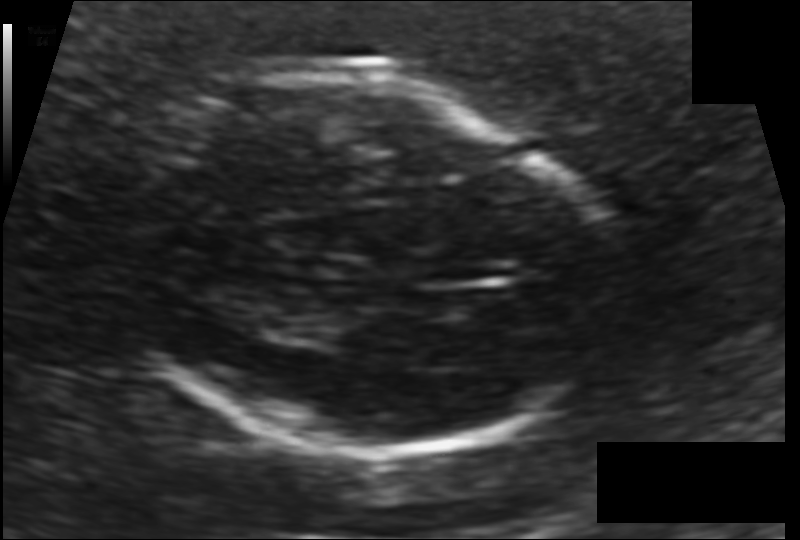
Fetal head ultrasound. Image width: 105.5 mm. Locate the fetal head and, if visible, the cavum septum pellucidum (CSP) and lateral ventricle (LV). Give bounding boxes as [x1,y1,x2,y2].

Head: [113,78,608,452]